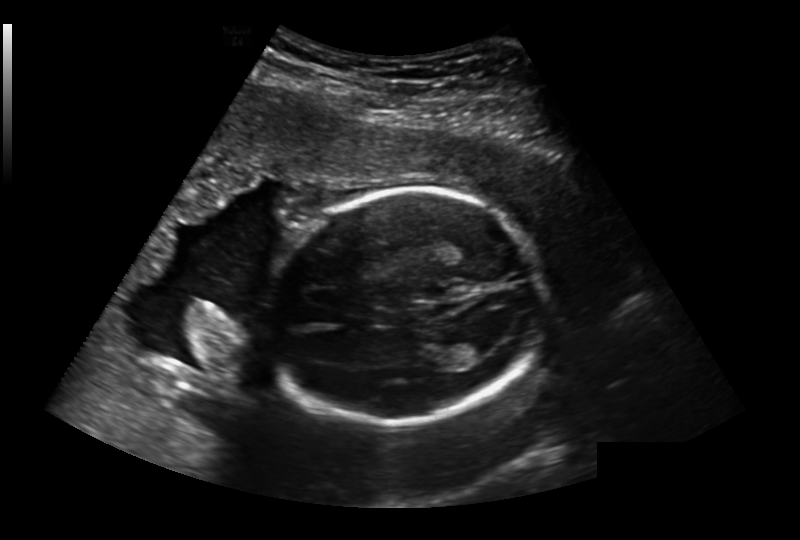
Fetal head ultrasound. Image width: 188.7 mm. Where is the fetal head?

Head bounding box: [264,190,541,425]